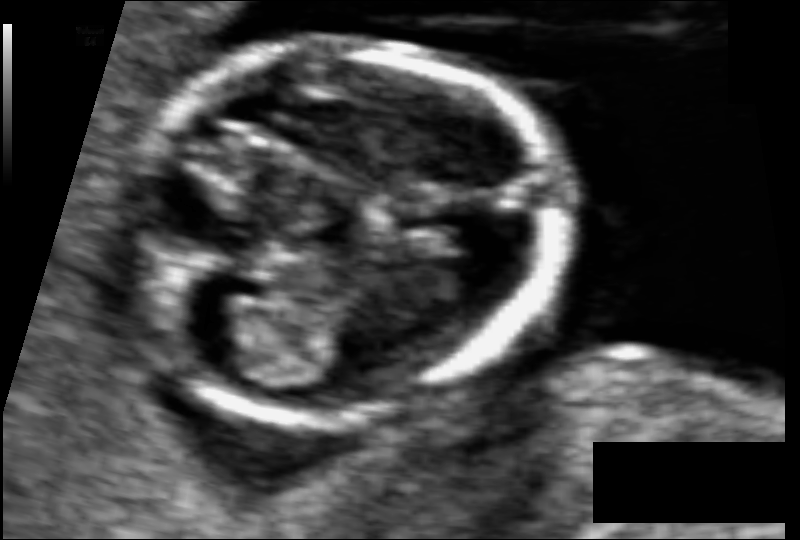
Estimate the fetal head circumference from this 2D ultrasound. Image width: 47.6 mm.

Head circumference: 79.5 mm.